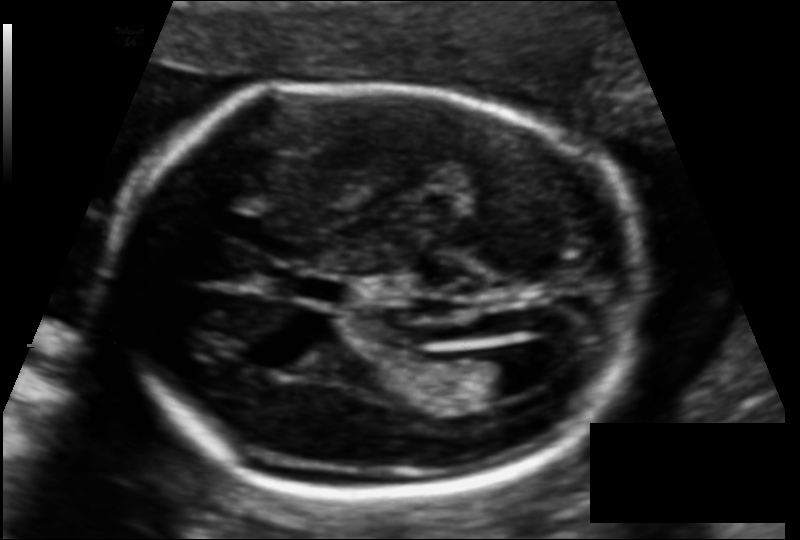
Fetal head ultrasound. Image width: 92.4 mm. Locate the cavum septum pellucidum.

CSP: [284,270,347,307]